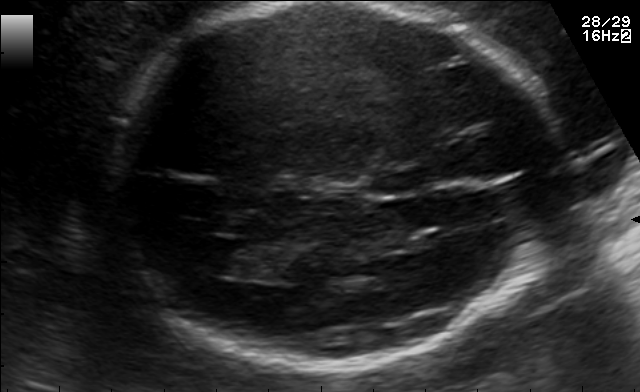
Fetal brain, trans-ventricular plane. Locate the cavum septum pellucidum.

CSP: [371,168,425,198]